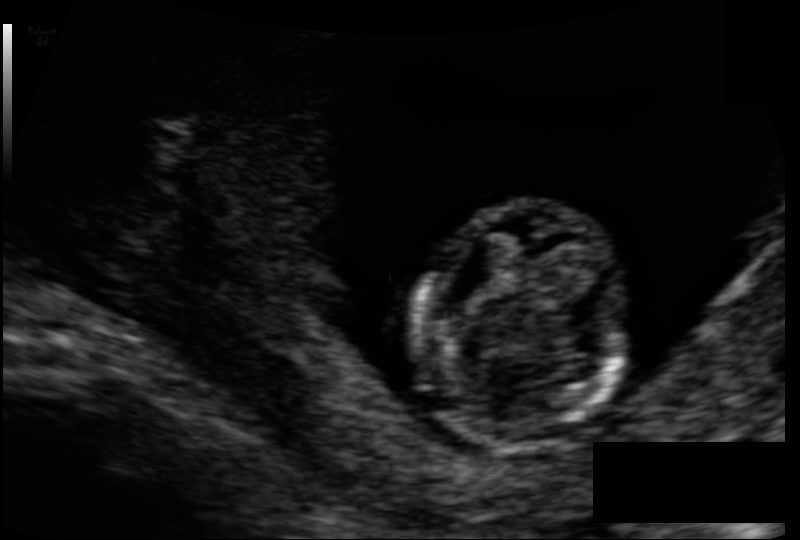
Fetal head ultrasound. Image width: 76.4 mm. Where is the fetal head?

Head bounding box: [416,204,626,444]